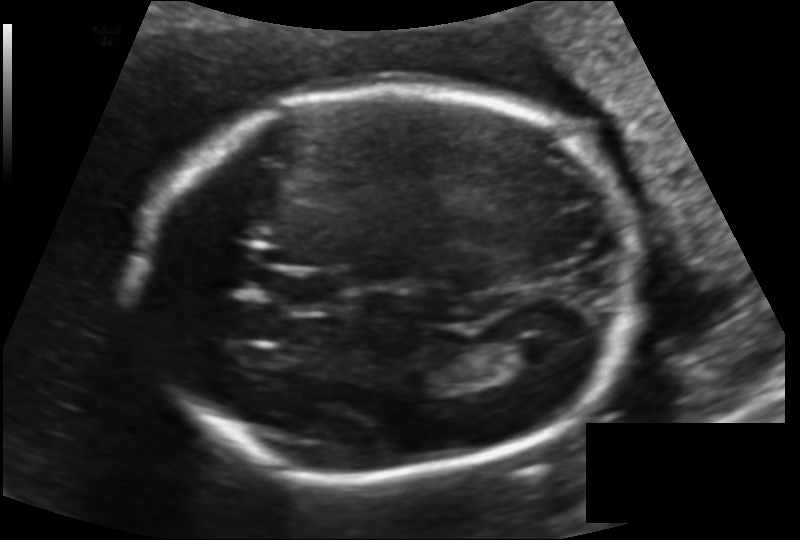
In this fetal head ultrasound, give the bounding box of the fetal head. Image width: 115.0 mm.

[142,88,642,473]